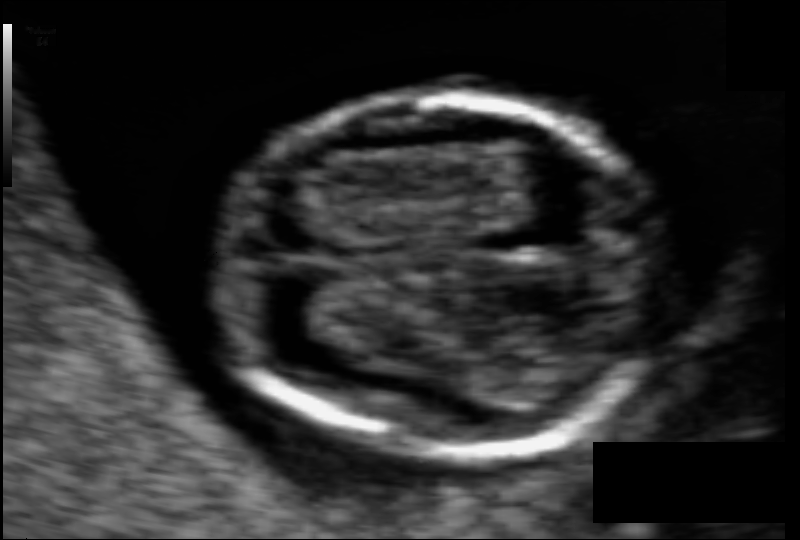
Estimate the fetal head circumference from this 2D ultrasound.

Head circumference: 73.0 mm (image width 44.9 mm).